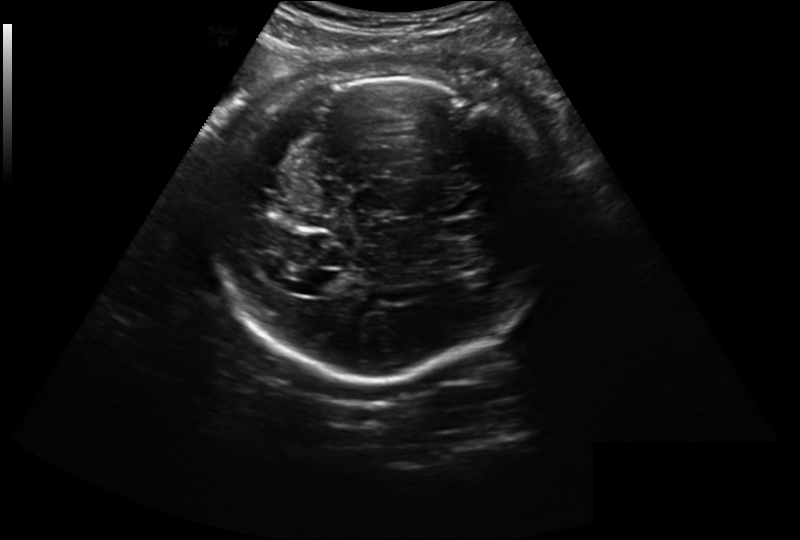
Estimate the fetal head circumference from this 2D ultrasound.

Head circumference: 278.1 mm (image width 208.4 mm).